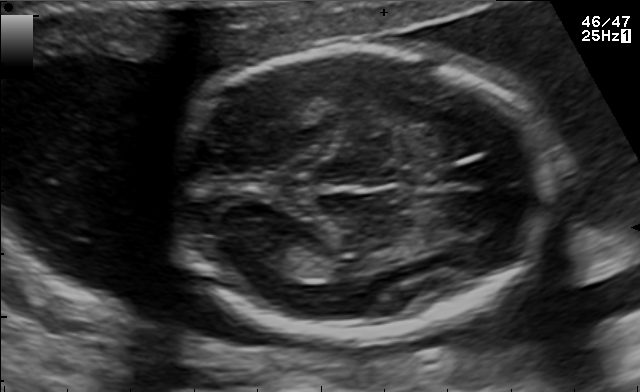
Fetal brain, trans-thalamic plane. Locate the fetal head and, if visible, the cavum septum pellucidum (CSP) and lateral ventricle (LV). Give bounding boxes as [x1,y1,x2,y2].

Head: [172,48,546,338]
Lateral ventricle: [231,223,309,278]